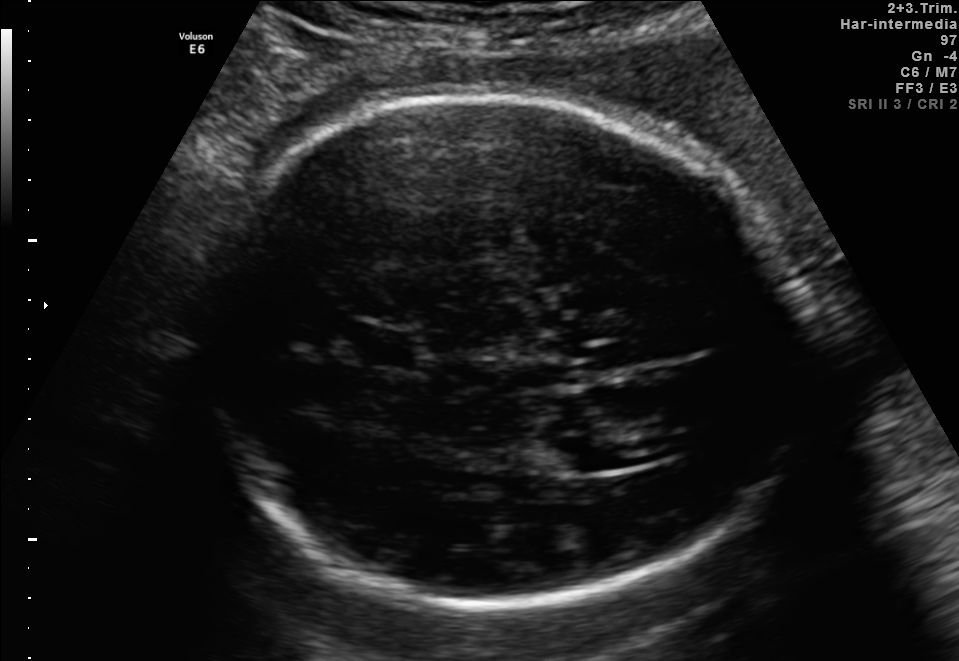
Fetal brain, trans-ventricular plane. Locate the cavum septum pellucidum.

CSP: [341,320,437,378]